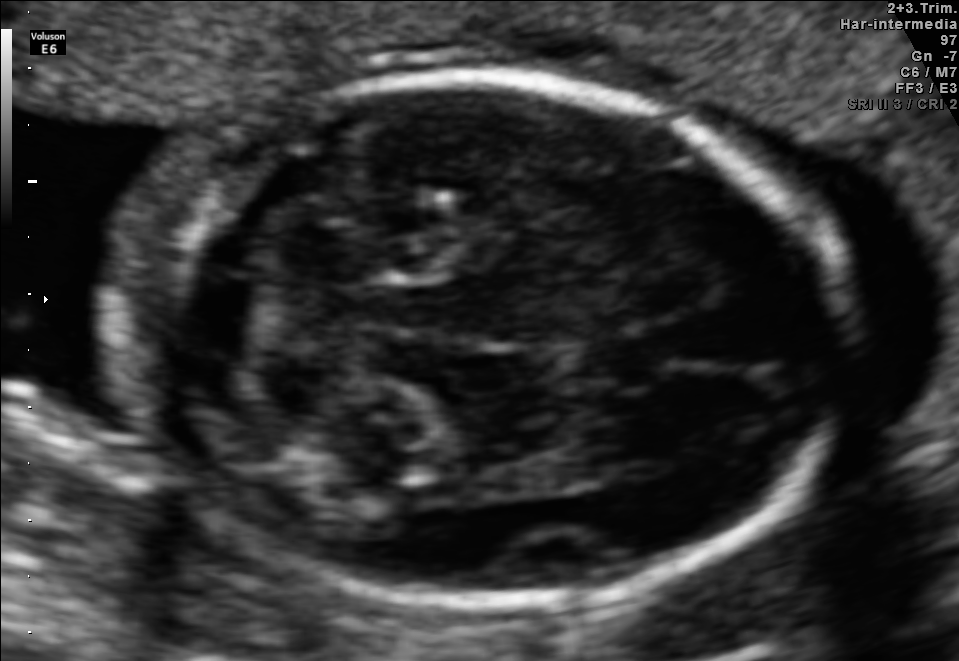
Identify the standard plane in this ultrasound image: fetal abdomen, fetal brain, fetal femur, fetal thorax, maternal cervix, or other. If it's fetal brain and one of the three standard brain planes (trans-thalamic, trans-cerebellum, trans-ventricular), name which.

Fetal brain (trans-cerebellum plane)